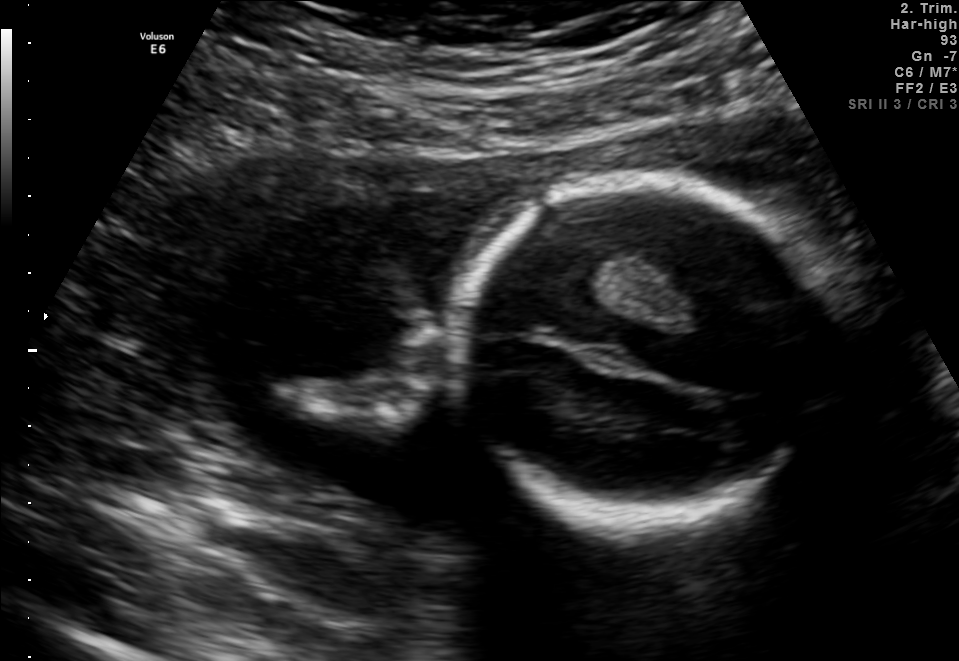
Identify the standard plane in this ultrasound image: fetal abdomen, fetal brain, fetal femur, fetal thorax, maternal cervix, or other. If it's fetal brain and one of the three standard brain planes (trans-thalamic, trans-cerebellum, trans-ventricular), name which.

Fetal brain